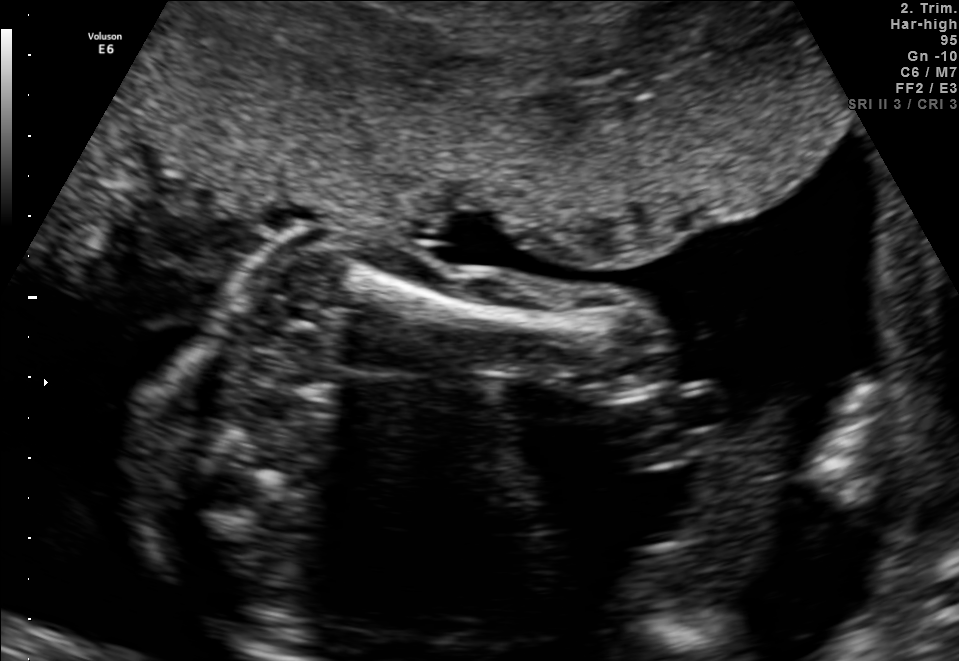
Classify this ultrasound image as one of these — fetal abdomen, fetal brain, fetal femur, fetal thorax, maternal cervix, or other. If it's fetal brain and one of the three standard brain planes (trans-thalamic, trans-cerebellum, trans-ventricular), name which.

Other